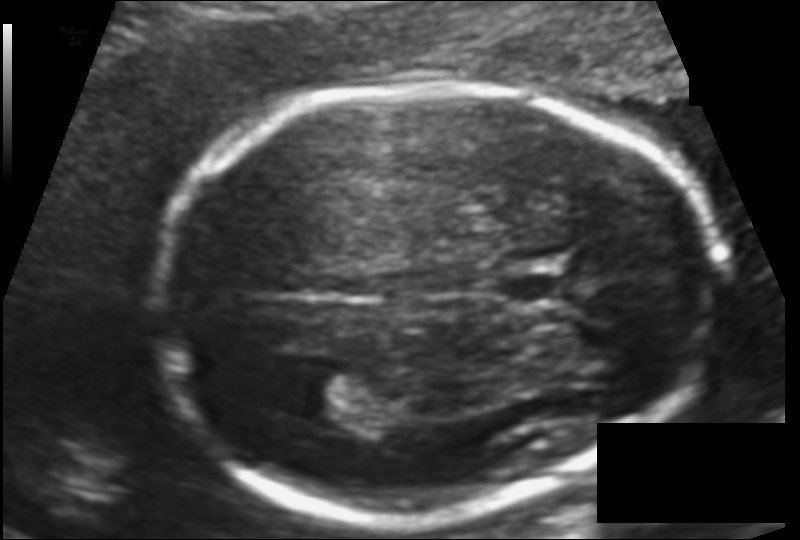
Measure the fetal head circumference shown in this ultrasound image. Image width: 87.8 mm.

Head circumference: 177.4 mm.